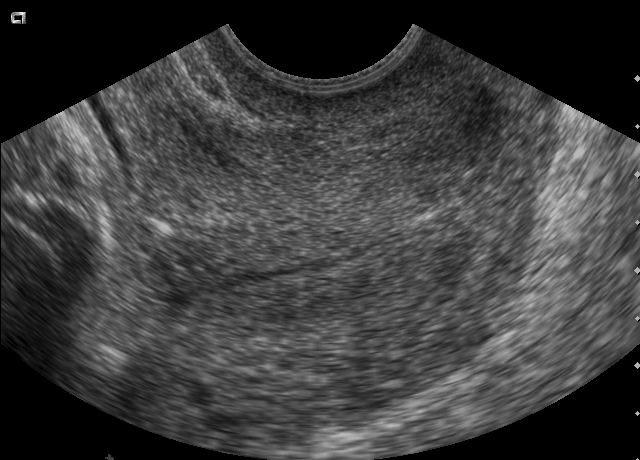
Which standard ultrasound plane is shown: fetal abdomen, fetal brain, fetal femur, fetal thorax, maternal cervix, or other? If it's fetal brain and one of the three standard brain planes (trans-thalamic, trans-cerebellum, trans-ventricular), name which.

Maternal cervix